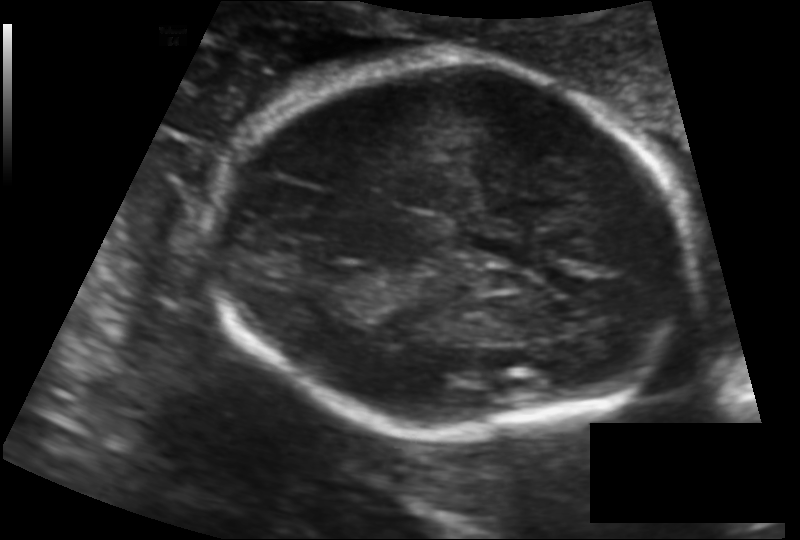
Fetal head ultrasound. Image width: 102.5 mm. Give [x1,y1,x2,y2] bounding boxes for each visible structure among: fetal head, CSP, LV.

Head: [212,59,688,437]